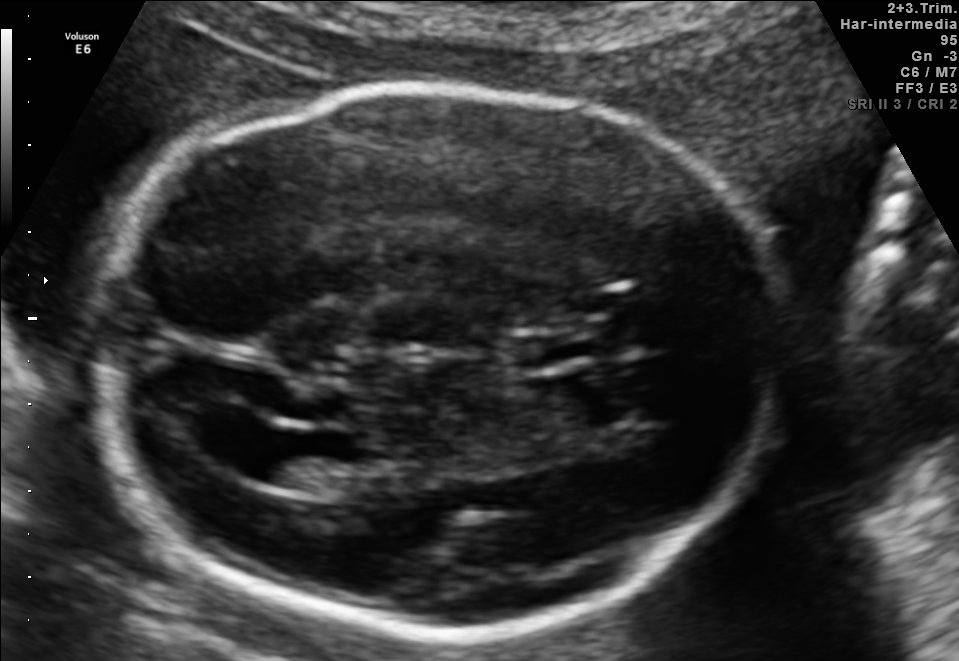
In this fetal brain, trans-ventricular plane, give the bounding box of the lateral ventricle.

[198,405,307,491]